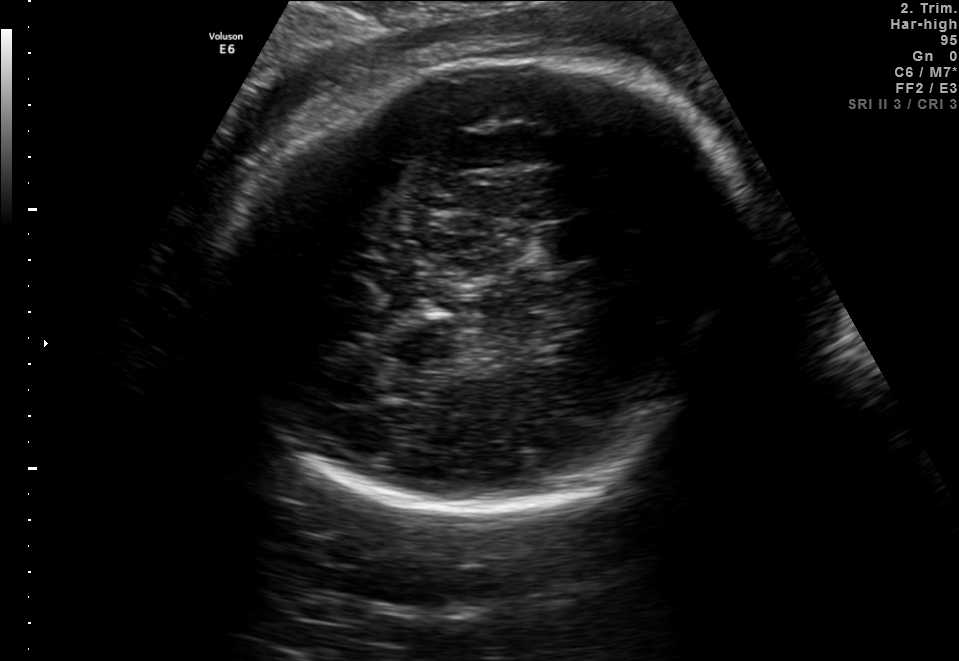
Identify the standard plane in this ultrasound image: fetal abdomen, fetal brain, fetal femur, fetal thorax, maternal cervix, or other. If it's fetal brain and one of the three standard brain planes (trans-thalamic, trans-cerebellum, trans-ventricular), name which.

Fetal brain (trans-thalamic plane)